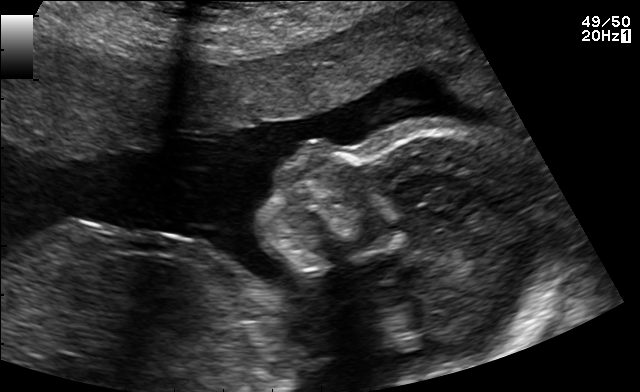
Identify the standard plane in this ultrasound image: fetal abdomen, fetal brain, fetal femur, fetal thorax, maternal cervix, or other. If it's fetal brain and one of the three standard brain planes (trans-thalamic, trans-cerebellum, trans-ventricular), name which.

Other